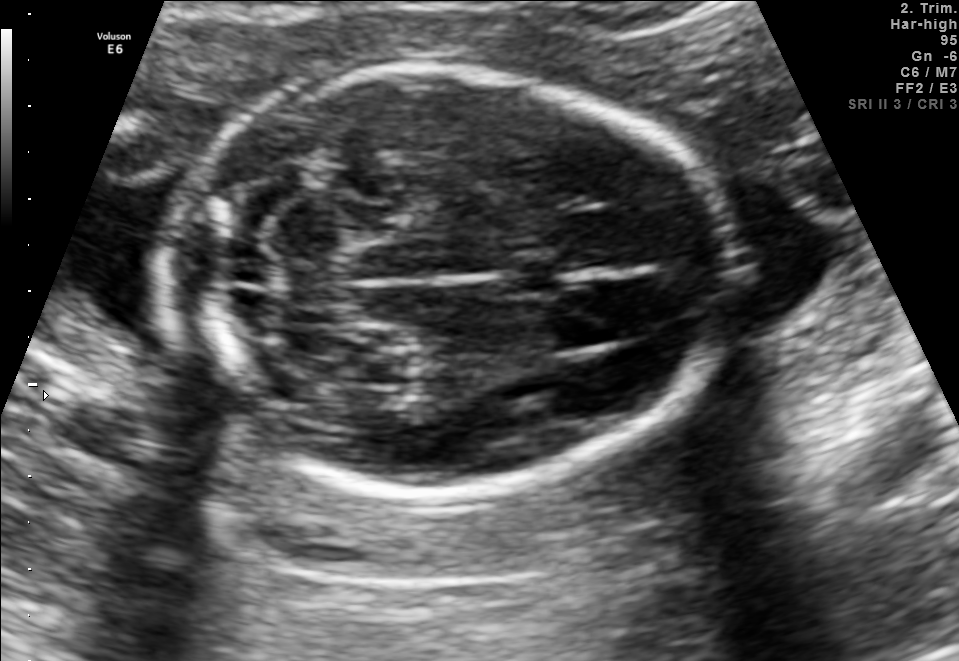
Fetal brain, trans-cerebellum plane. Locate the fetal head and, if visible, the cavum septum pellucidum (CSP) and lateral ventricle (LV). Give bounding boxes as [x1,y1,x2,y2].

Head: [166,62,725,495]
CSP: [496,255,565,298]